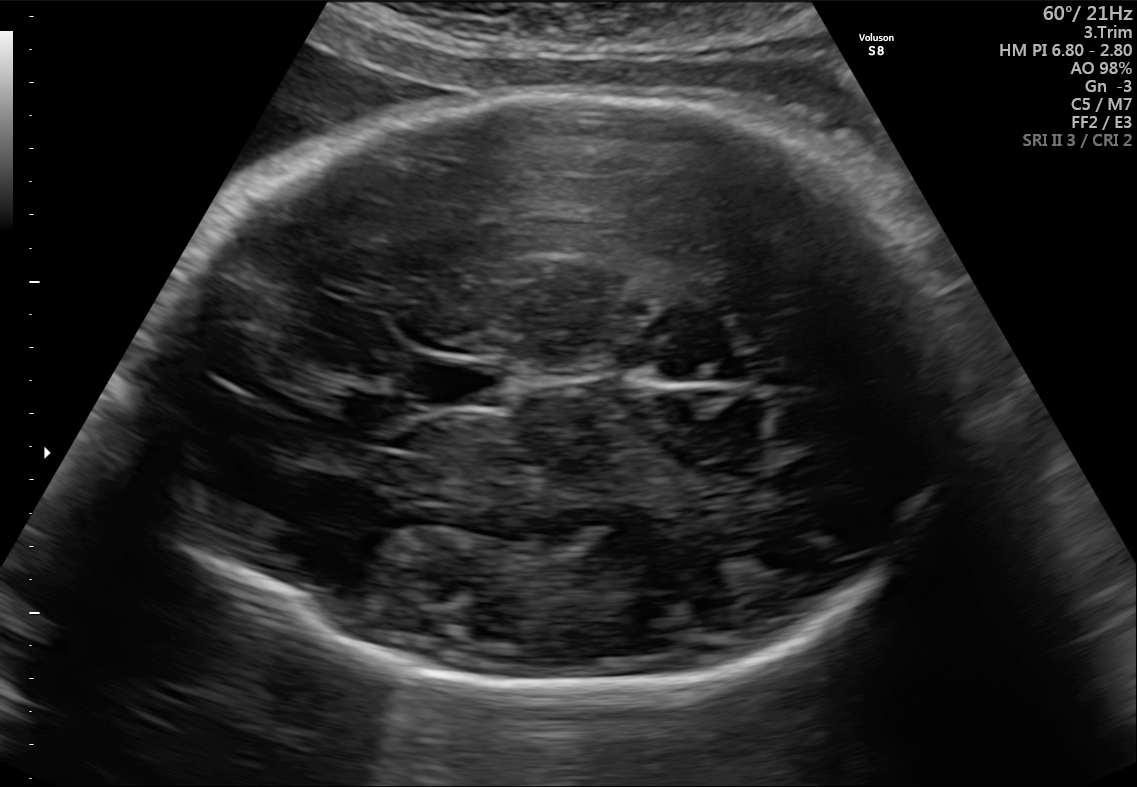
Fetal brain, trans-thalamic plane. Locate the fetal head and, if visible, the cavum septum pellucidum (CSP) and lateral ventricle (LV). Give bounding boxes as [x1,y1,x2,y2].

Head: [130,92,966,693]
CSP: [424,359,500,410]